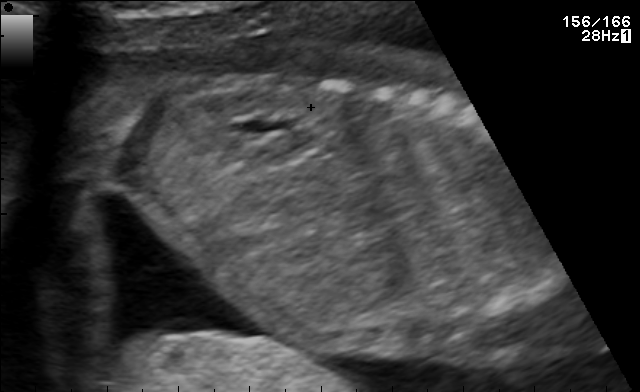
Classify this ultrasound image as one of these — fetal abdomen, fetal brain, fetal femur, fetal thorax, maternal cervix, or other. If it's fetal brain and one of the three standard brain planes (trans-thalamic, trans-cerebellum, trans-ventricular), name which.

Other